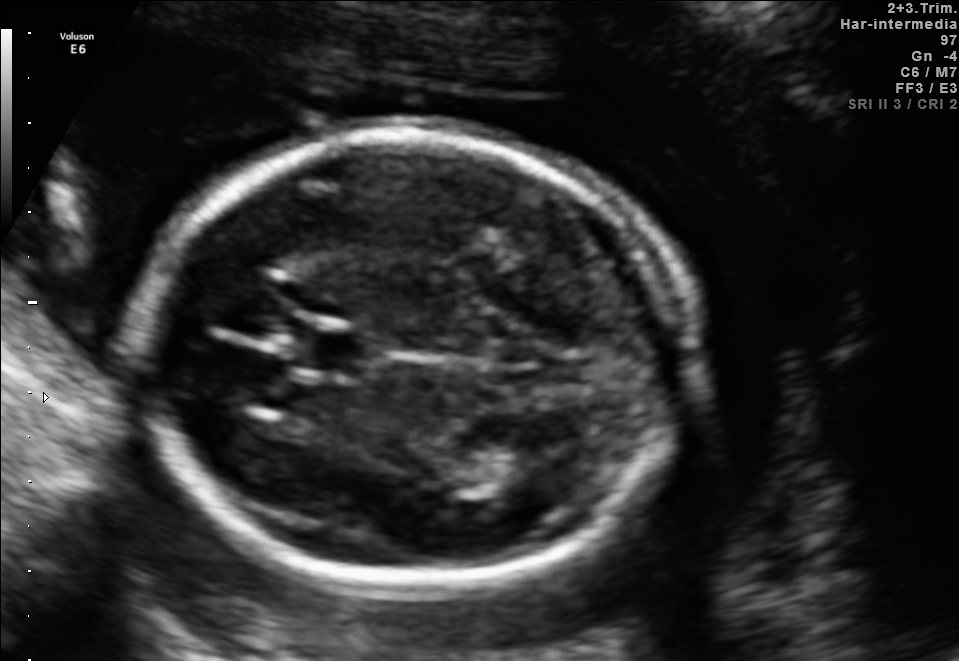
In this fetal brain, trans-thalamic plane, give the bounding box of the cavum septum pellucidum.

[295,326,368,377]